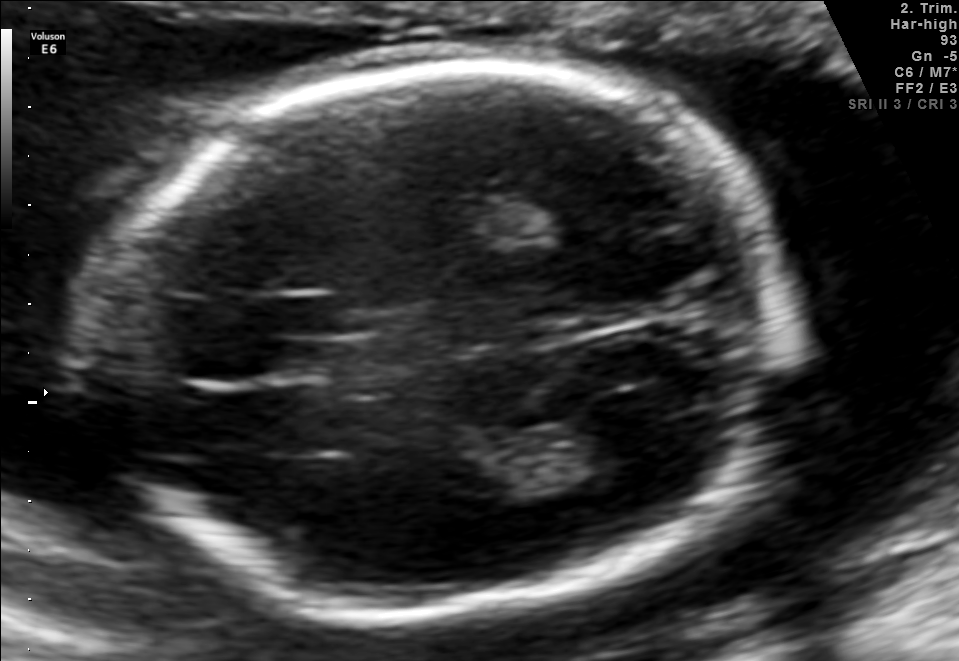
Fetal brain, trans-thalamic plane. Give [x1,y1,x2,y2] bounding boxes for each visible structure among: fetal head, CSP, LV.

Head: [94,67,785,610]
CSP: [191,338,277,378]
Lateral ventricle: [538,394,673,493]